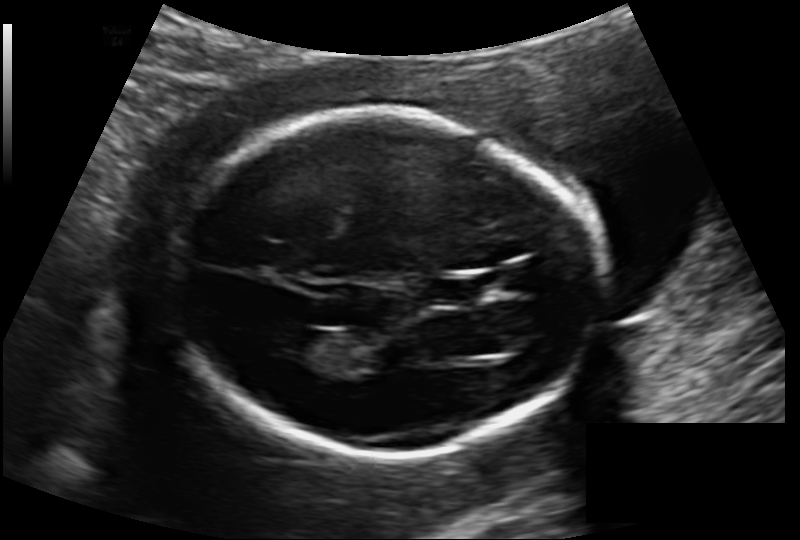
Fetal head ultrasound. Image width: 106.3 mm. Where is the cavum septum pellucidum?

CSP bounding box: [433,276,480,305]